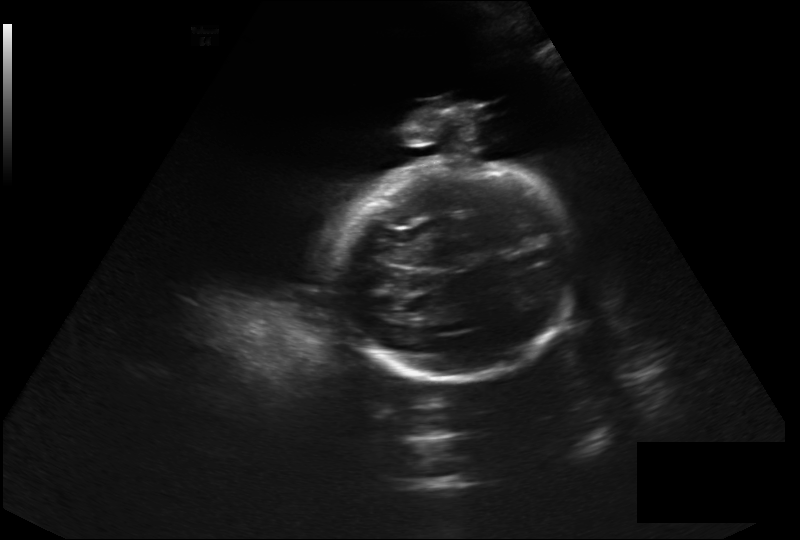
Fetal head ultrasound. Image width: 261.1 mm. Locate the fetal head and, if visible, the cavum septum pellucidum (CSP) and lateral ventricle (LV). Give bounding boxes as [x1,y1,x2,y2].

Head: [330,159,574,382]